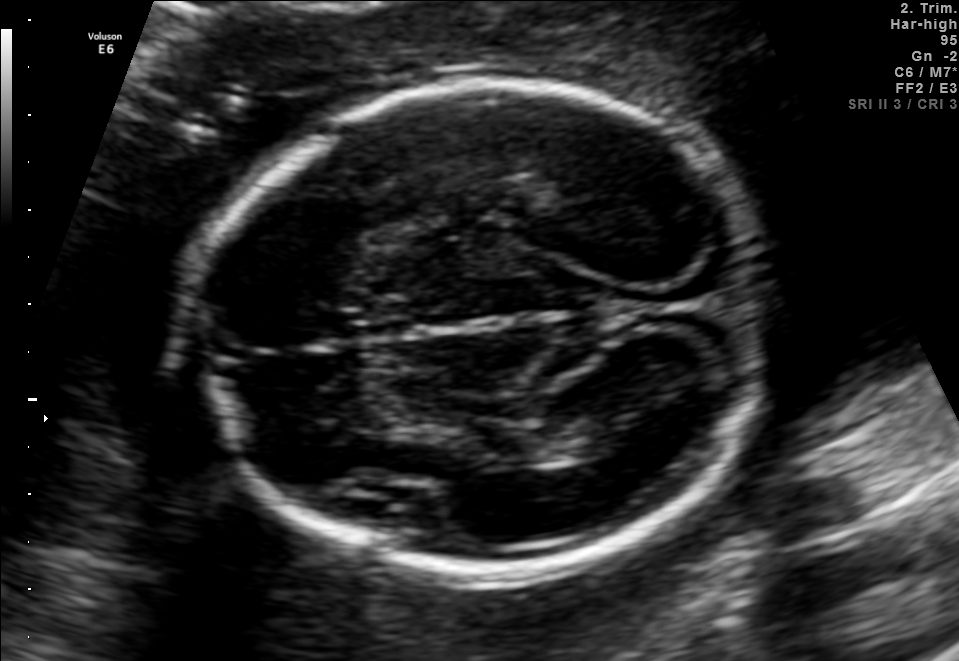
Fetal brain, trans-thalamic plane. Where is the fetal head?

Head bounding box: [194,82,777,563]